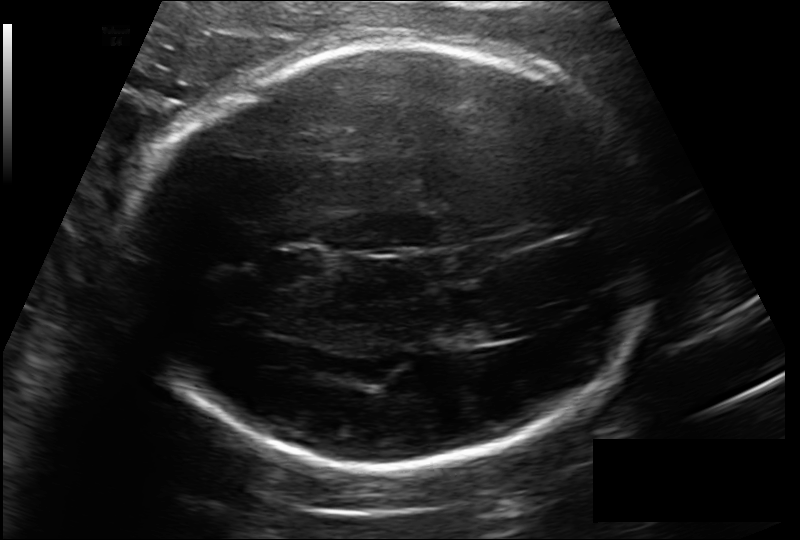
In this fetal head ultrasound, give the bounding box of the cavum septum pellucidum. Image width: 148.1 mm.

[271,246,324,279]